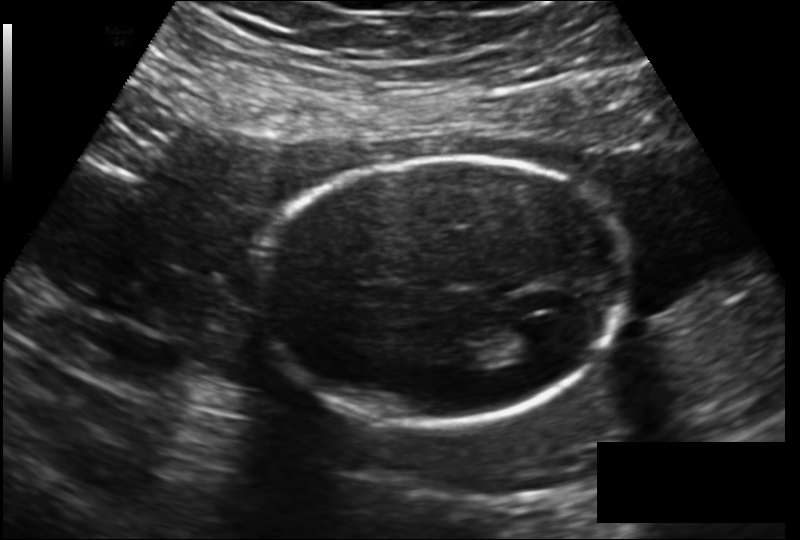
Measure the fetal head circumference shown in this ultrasound image. Image width: 137.8 mm.

Head circumference: 178.6 mm.